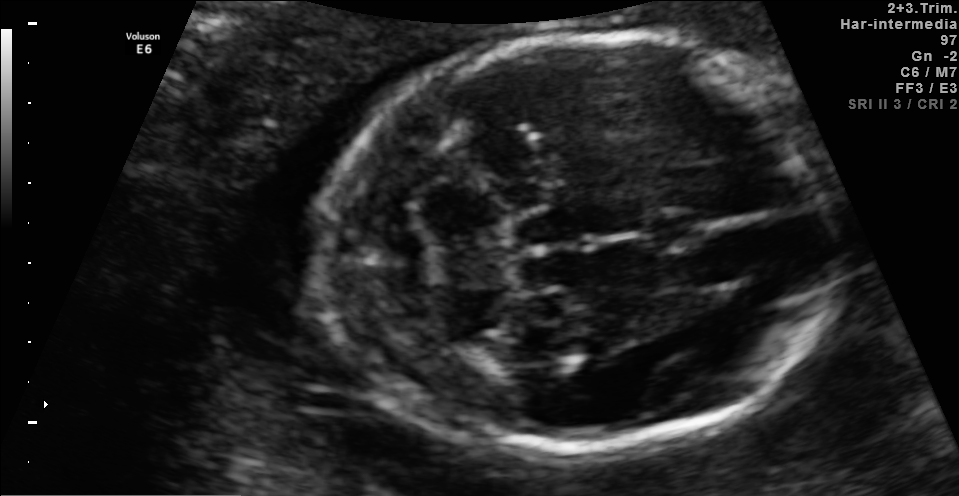
In this fetal brain, trans-cerebellum plane, give the bounding box of the cavum septum pellucidum.

[638,208,710,252]